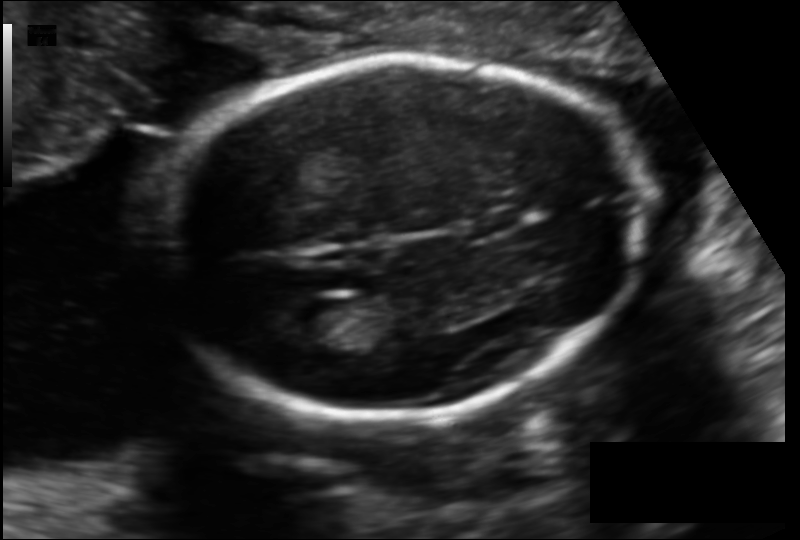
Fetal head ultrasound. Image width: 102.8 mm. Locate the fetal head.

Head: [161,56,642,417]